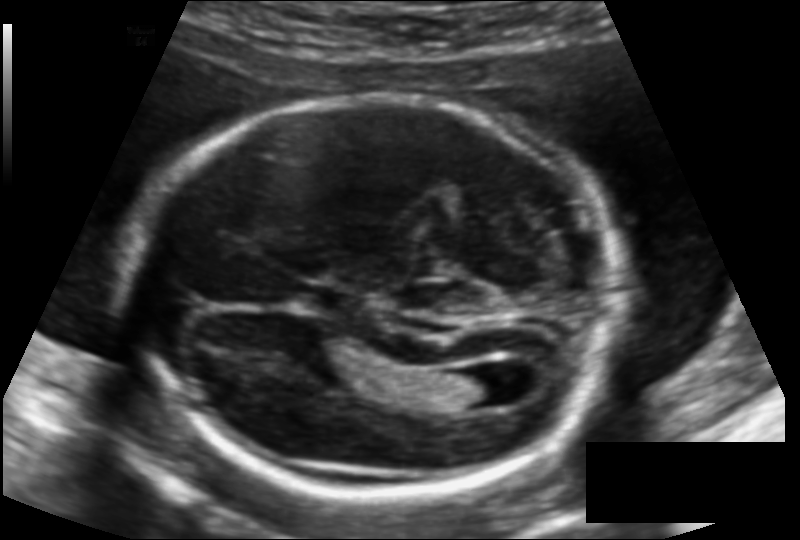
Estimate the fetal head circumference from this 2D ultrasound. Image width: 99.7 mm.

Head circumference: 184.3 mm.